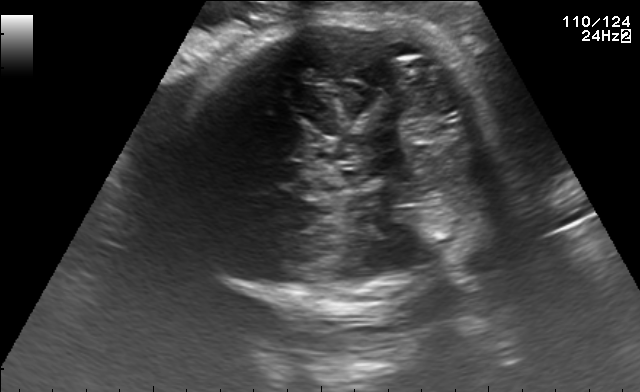
Which standard ultrasound plane is shown: fetal abdomen, fetal brain, fetal femur, fetal thorax, maternal cervix, or other? If it's fetal brain and one of the three standard brain planes (trans-thalamic, trans-cerebellum, trans-ventricular), name which.

Fetal brain (trans-thalamic plane)